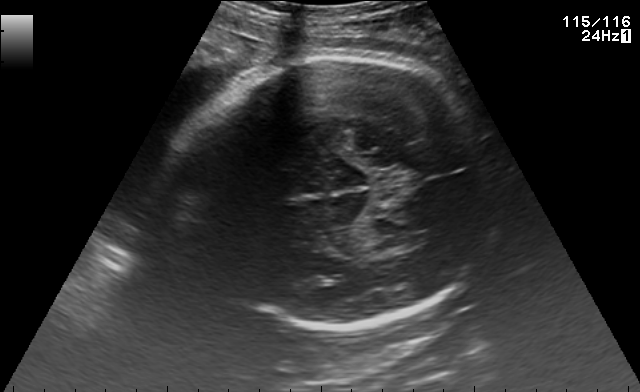
This is a 2D ultrasound frame. Does it show fetal abdomen, fetal brain, fetal femur, fetal thorax, maternal cervix, or other? If it's fetal brain and one of the three standard brain planes (trans-thalamic, trans-cerebellum, trans-ventricular), name which.

Fetal brain (trans-thalamic plane)